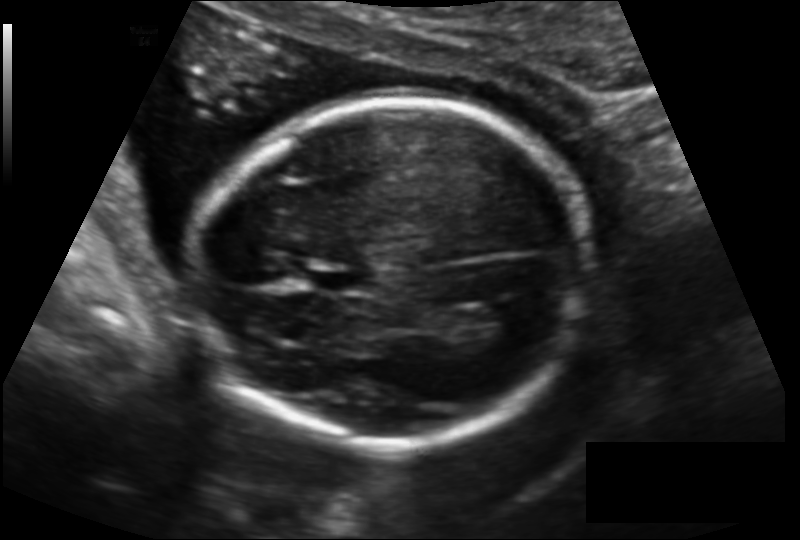
What is the fetal head circumference? Image width is 111.8 mm.

167.3 mm